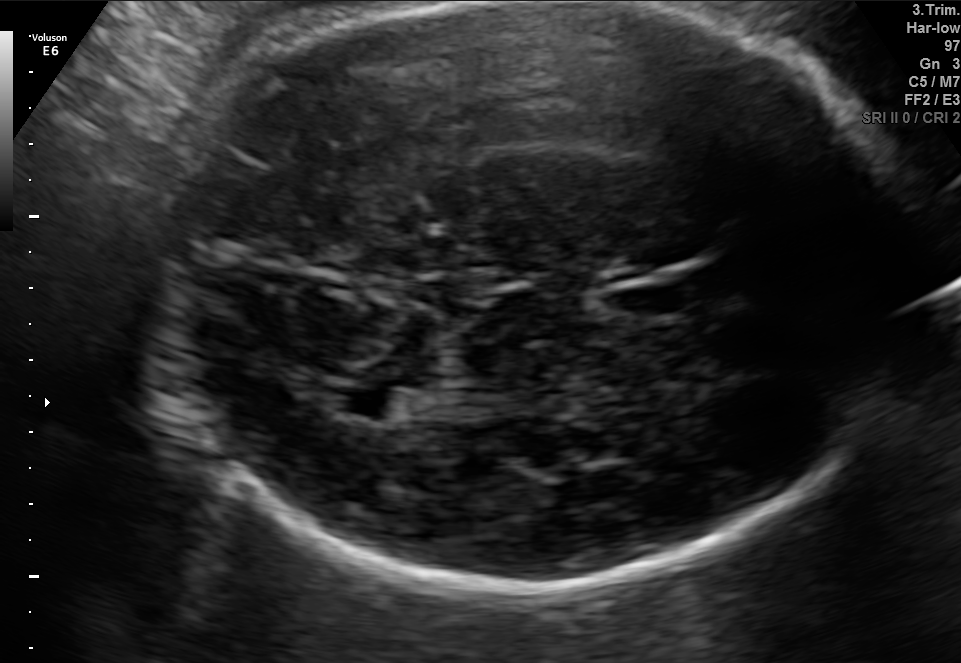
In this fetal brain, trans-thalamic plane, give bounding boxes for the head outline, cavum septum pellucidum (CSP), and lateral ventricle (LV), where visible.

Head: [167,2,912,591]